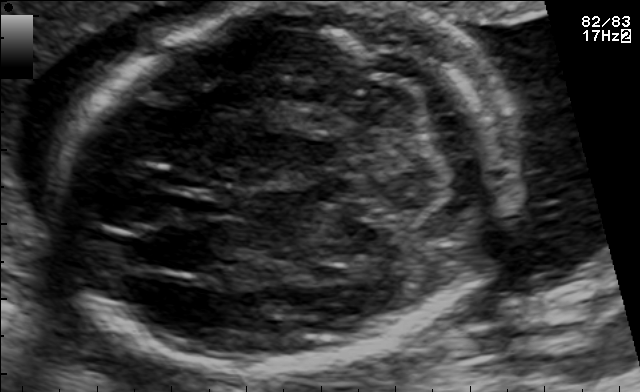
Fetal brain, trans-cerebellum plane. Locate the fetal head.

Head: [49,2,523,369]